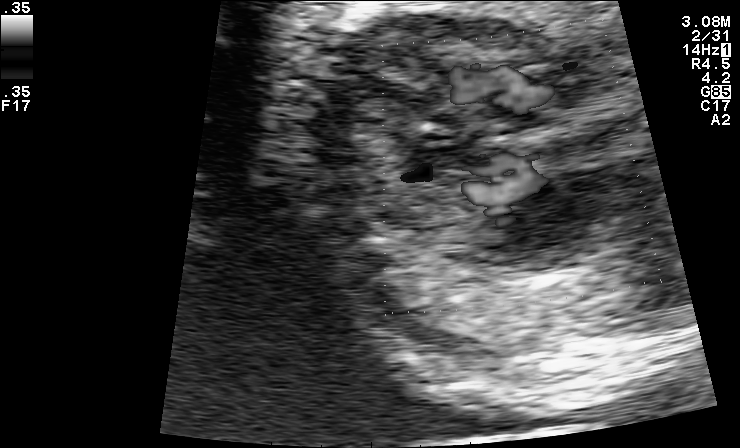
Which standard ultrasound plane is shown: fetal abdomen, fetal brain, fetal femur, fetal thorax, maternal cervix, or other? If it's fetal brain and one of the three standard brain planes (trans-thalamic, trans-cerebellum, trans-ventricular), name which.

Other